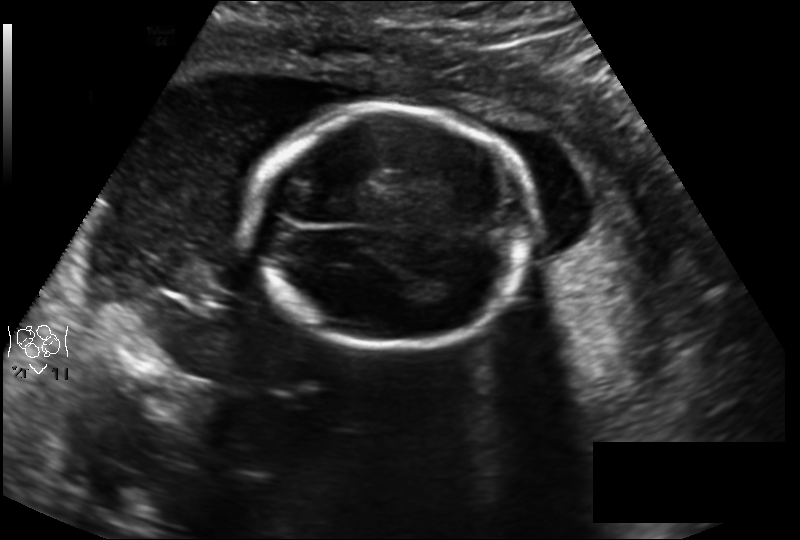
From this fetal ultrasound, estimate the head circumference (image width 155.0 mm).

Head circumference: 165.8 mm.